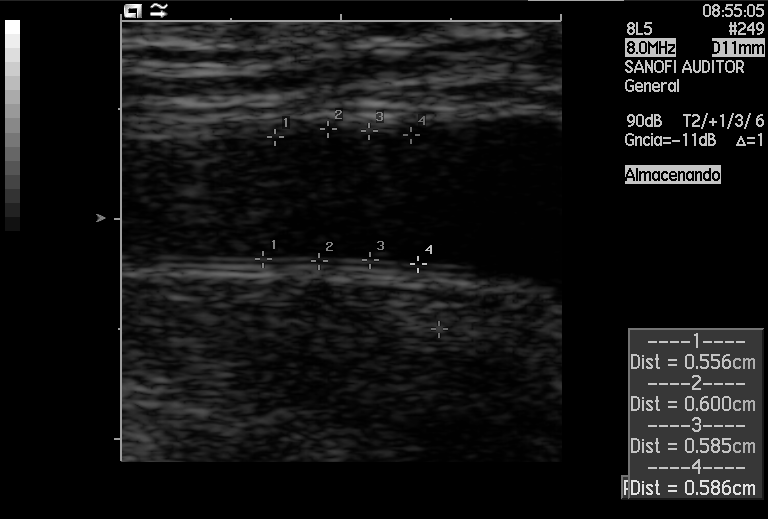
This is a 2D ultrasound frame. Does it show fetal abdomen, fetal brain, fetal femur, fetal thorax, maternal cervix, or other? If it's fetal brain and one of the three standard brain planes (trans-thalamic, trans-cerebellum, trans-ventricular), name which.

Other